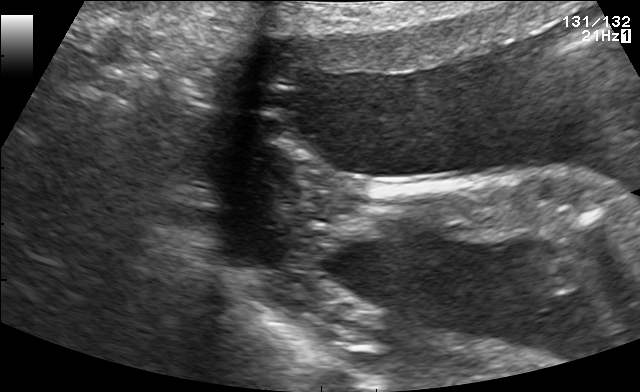
This is a 2D ultrasound frame. Does it show fetal abdomen, fetal brain, fetal femur, fetal thorax, maternal cervix, or other? If it's fetal brain and one of the three standard brain planes (trans-thalamic, trans-cerebellum, trans-ventricular), name which.

Other